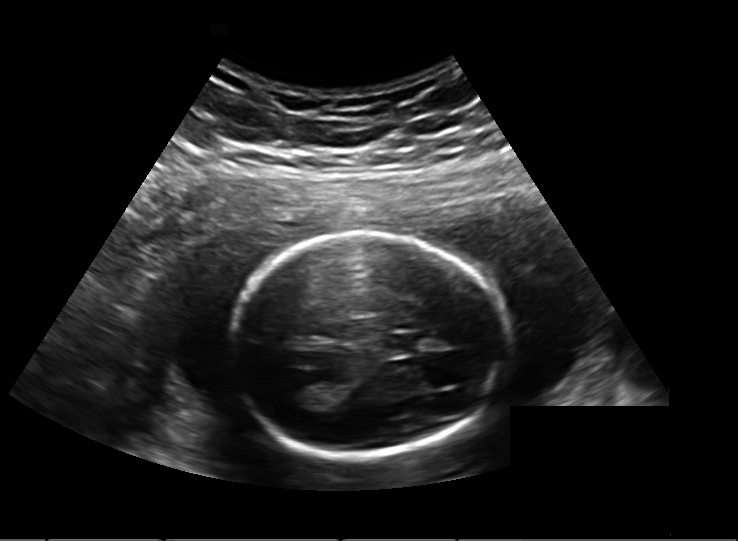
In this fetal head ultrasound, give the bounding box of the cavum septum pellucidum. Image width: 149.5 mm.

[385,332,418,355]